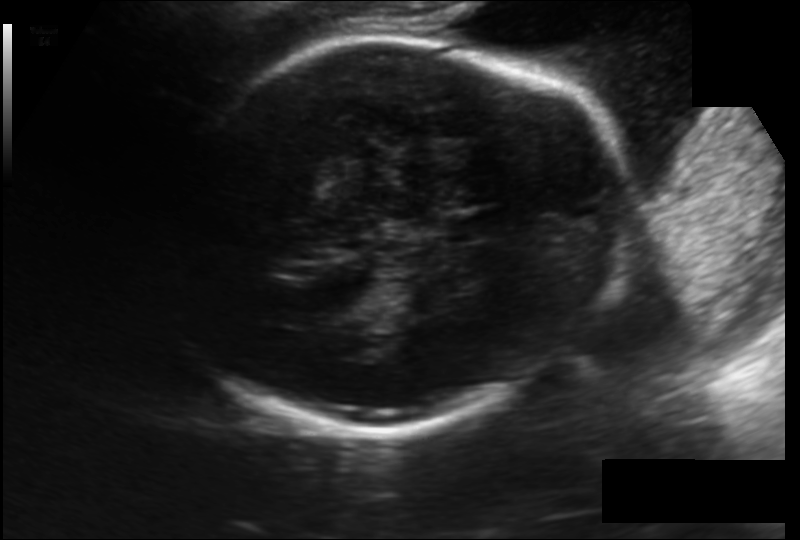
Fetal head ultrasound. Image width: 139.5 mm. Give [x1,y1,x2,y2] bounding boxes for each visible structure among: fetal head, CSP, LV.

Head: [162,34,631,429]